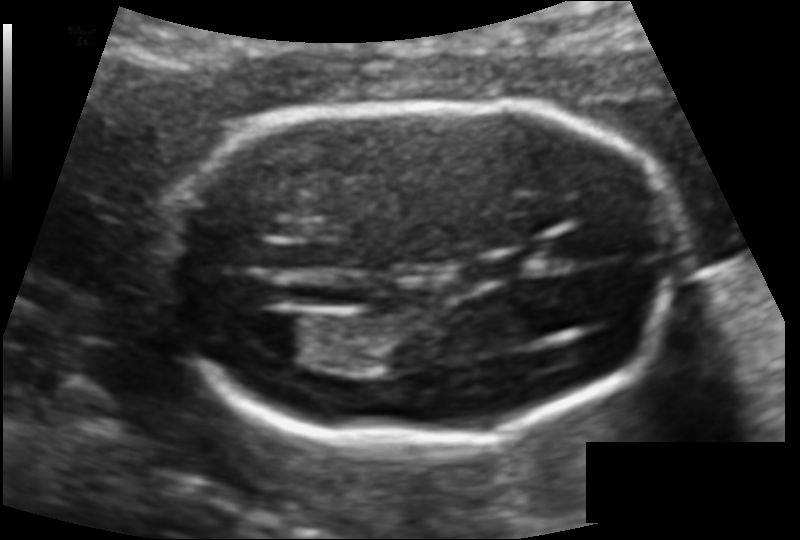
Fetal head ultrasound. Image width: 87.1 mm. Locate the fetal head and, if visible, the cavum septum pellucidum (CSP) and lateral ventricle (LV). Give bounding boxes as [x1,y1,x2,y2].

Head: [154,104,681,438]
CSP: [545,221,611,271]
Lateral ventricle: [229,307,312,359]